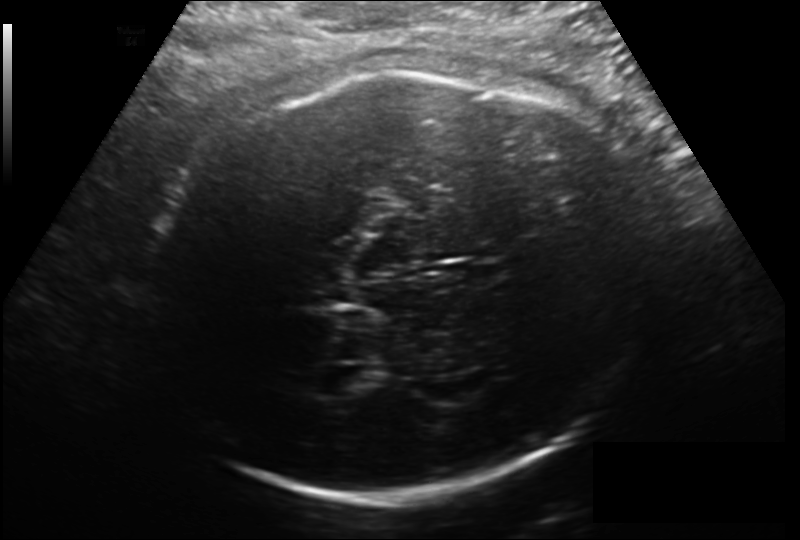
Fetal head ultrasound. Image width: 164.8 mm. Locate the fetal head and, if visible, the cavum septum pellucidum (CSP) and lateral ventricle (LV). Give bounding boxes as [x1,y1,x2,y2].

Head: [140,73,642,505]
Lateral ventricle: [320,366,373,395]